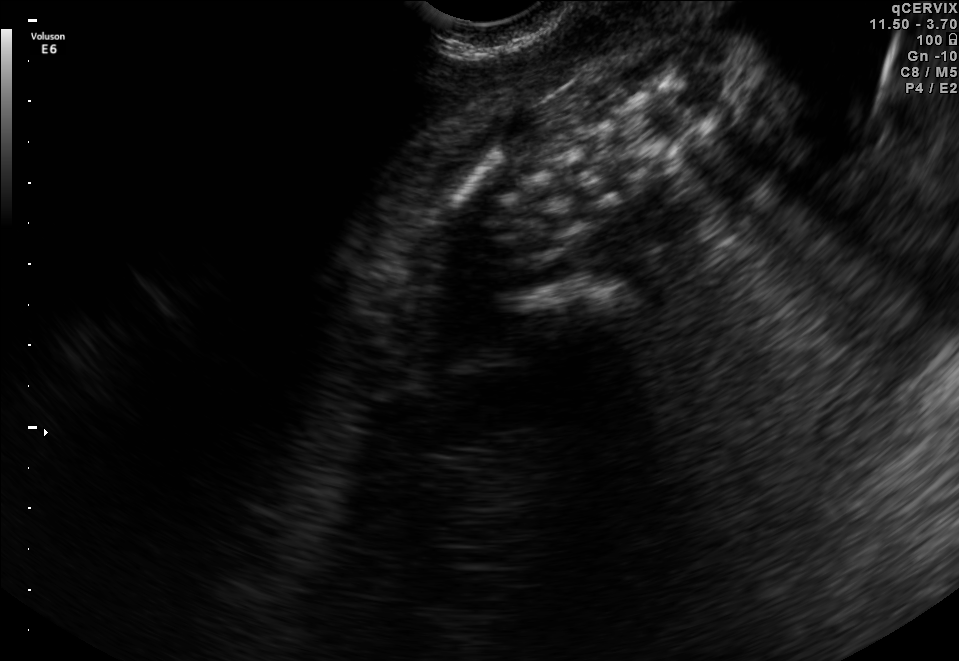
This is a 2D ultrasound frame. Does it show fetal abdomen, fetal brain, fetal femur, fetal thorax, maternal cervix, or other? If it's fetal brain and one of the three standard brain planes (trans-thalamic, trans-cerebellum, trans-ventricular), name which.

Other